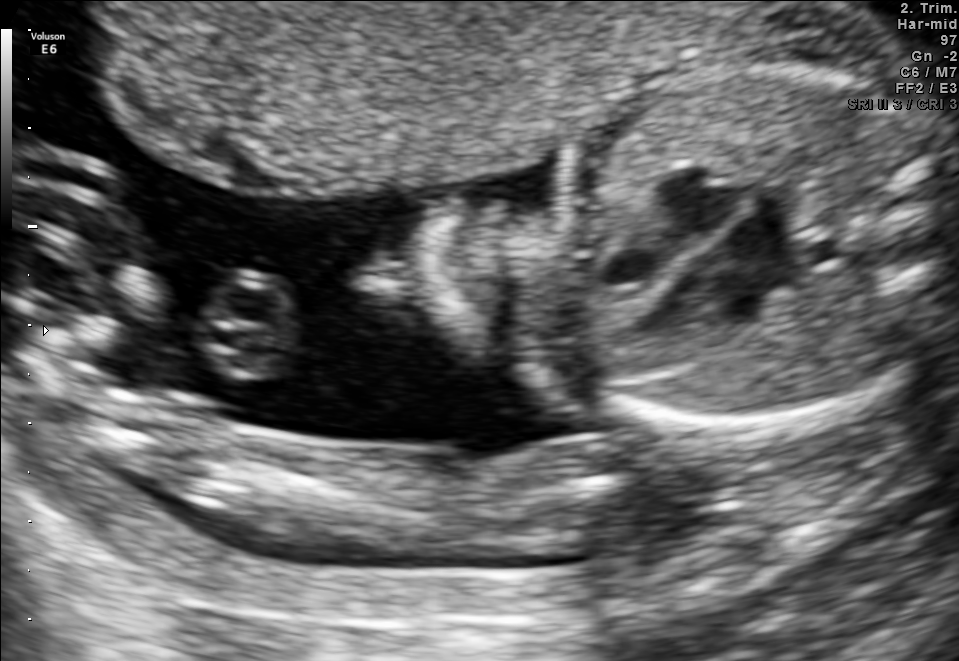
Identify the standard plane in this ultrasound image: fetal abdomen, fetal brain, fetal femur, fetal thorax, maternal cervix, or other. If it's fetal brain and one of the three standard brain planes (trans-thalamic, trans-cerebellum, trans-ventricular), name which.

Fetal thorax